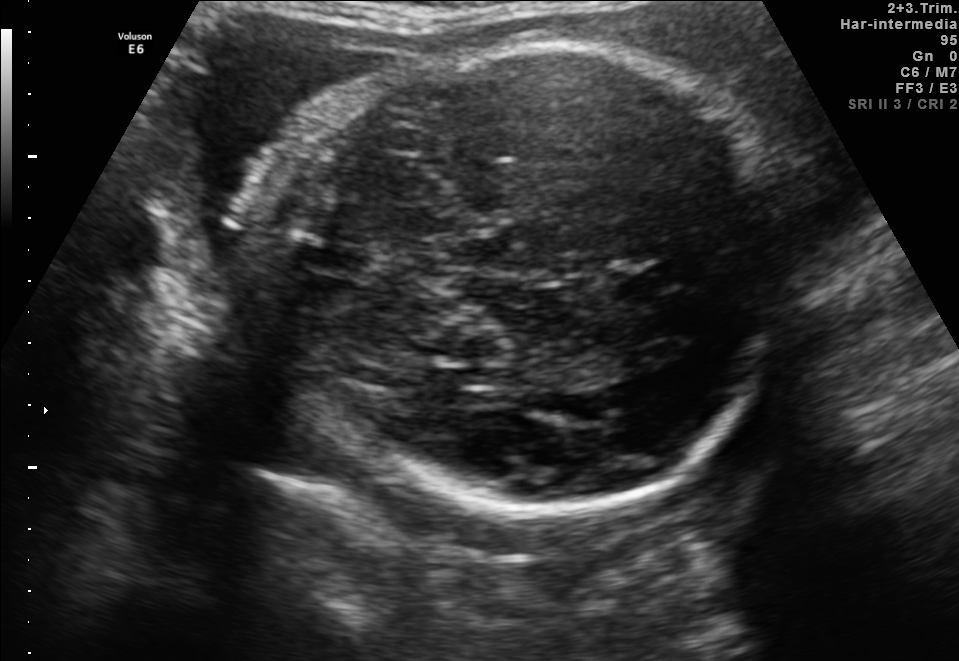
In this fetal brain, trans-thalamic plane, give the bounding box of the cavum septum pellucidum.

[611,263,673,300]